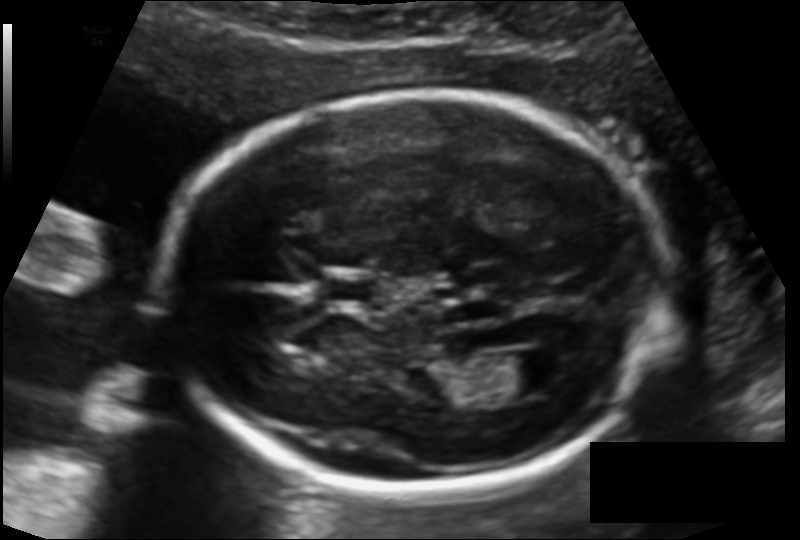
Fetal head ultrasound. Image width: 101.2 mm. Locate the fetal head.

Head: [169,93,663,491]